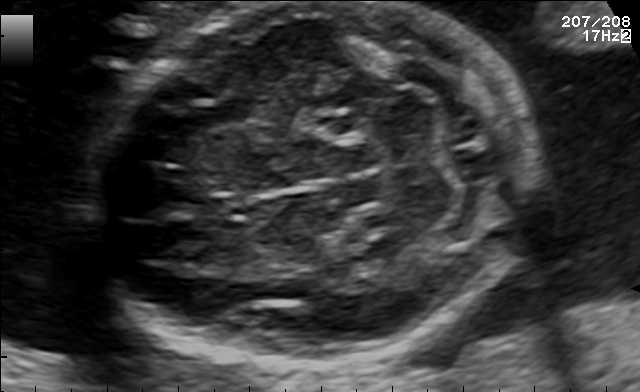
Fetal brain, trans-cerebellum plane. Give [x1,y1,x2,y2] bounding boxes for each visible structure among: fetal head, CSP, LV.

Head: [88,4,537,362]